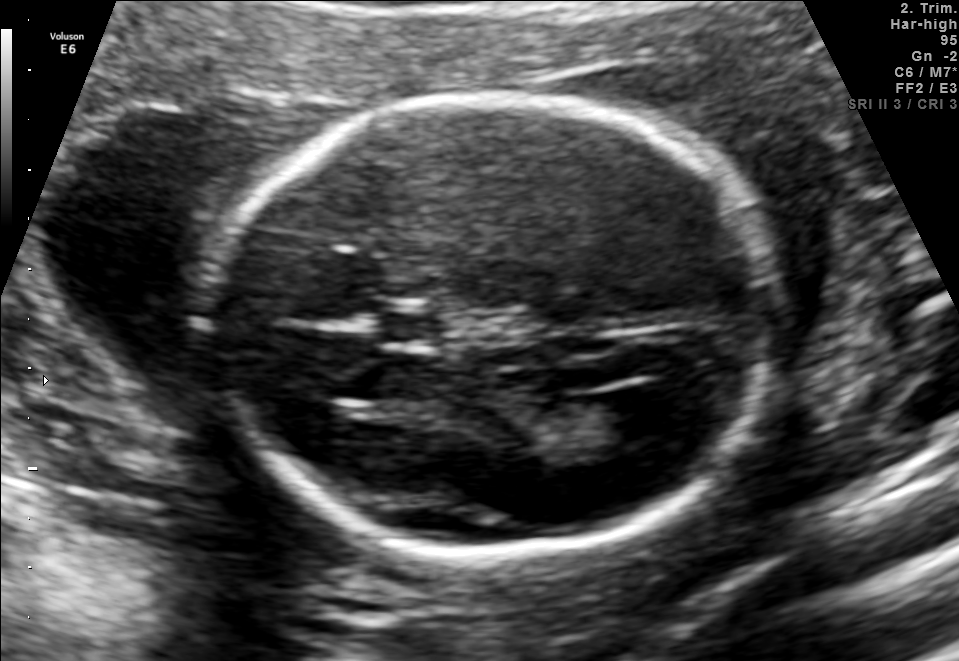
Fetal brain, trans-ventricular plane. Where is the fetal head?

Head bounding box: [194,87,797,562]